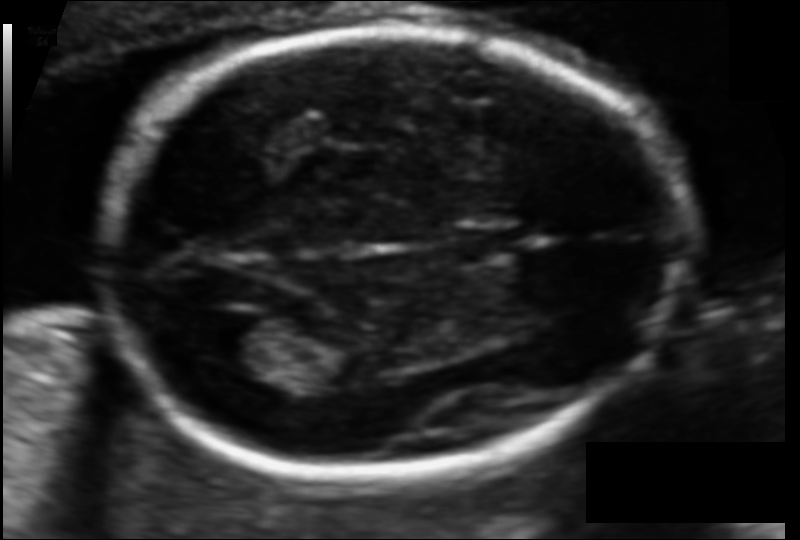
Estimate the fetal head circumference from this 2D ultrasound. Image width: 77.8 mm.

Head circumference: 163.9 mm.